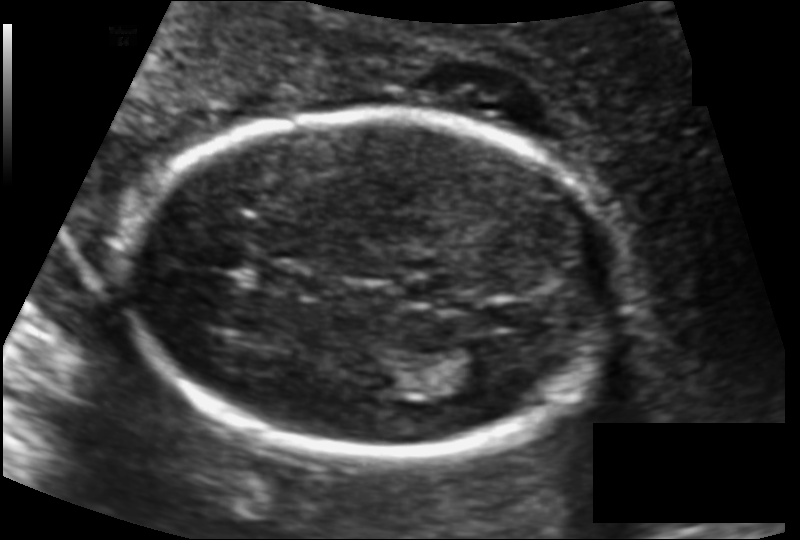
What is the fetal head circumference? Image width is 93.7 mm.

160.6 mm